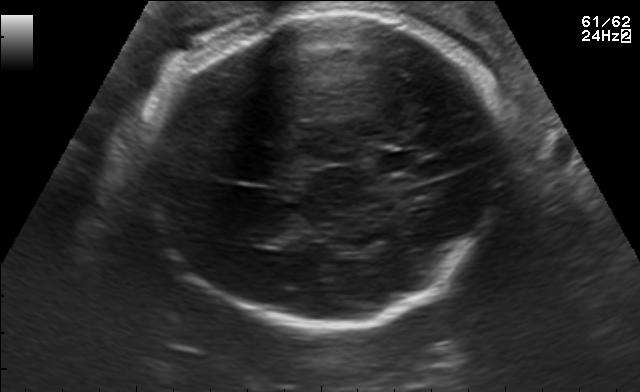
In this fetal brain, trans-thalamic plane, give bounding boxes for the head outline, cavum septum pellucidum (CSP), and lateral ventricle (LV), where visible.

Head: [131,11,506,326]
CSP: [375,148,421,174]